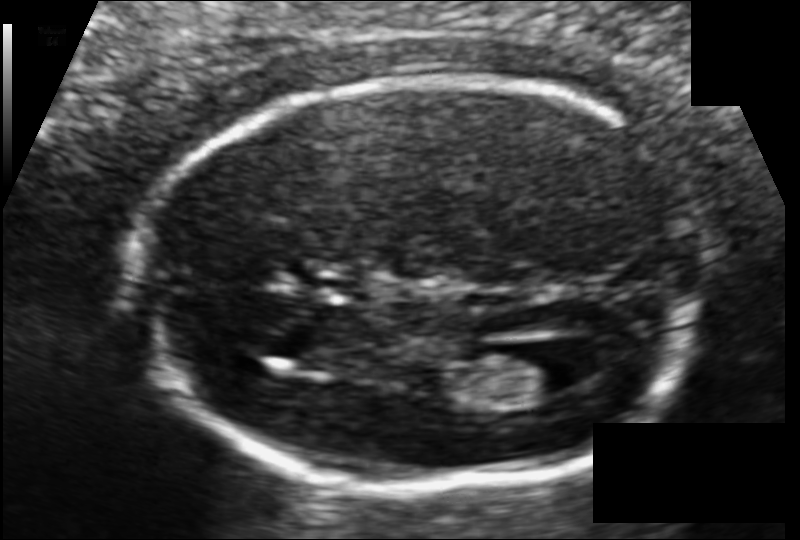
Estimate the fetal head circumference from this 2D ultrasound.

Head circumference: 163.9 mm (image width 83.6 mm).